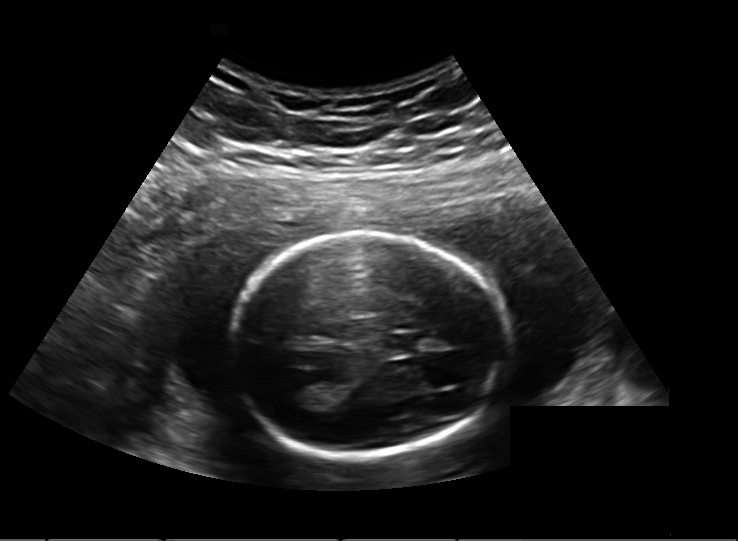
Estimate the fetal head circumference from this 2D ultrasound. Image width: 149.5 mm.

Head circumference: 164.8 mm.